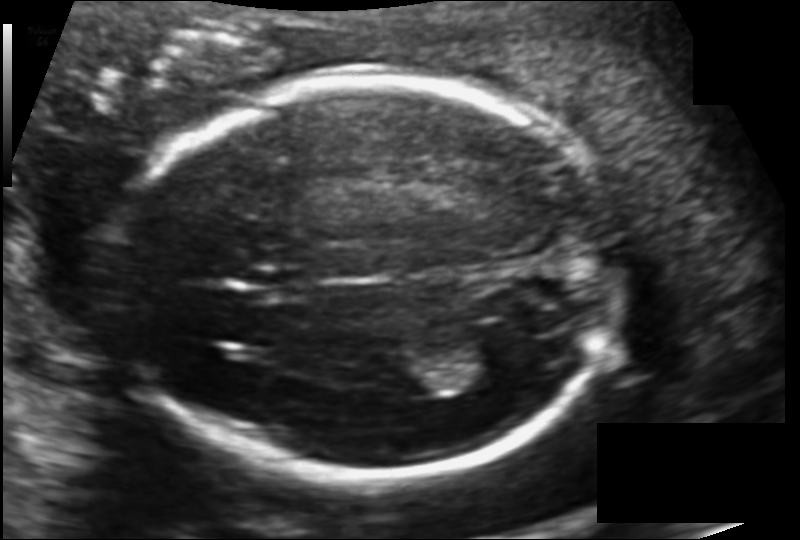
Fetal head ultrasound. Image width: 101.2 mm. Where is the fetal head?

Head bounding box: [122,80,620,478]